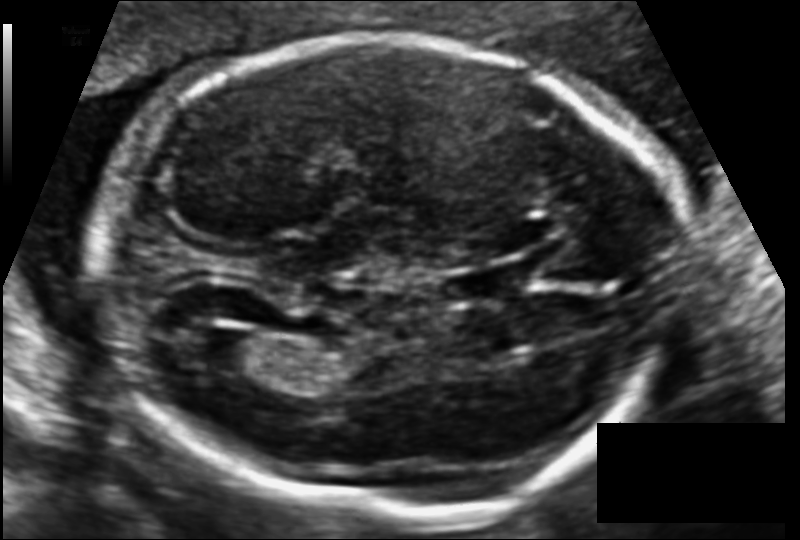
Estimate the fetal head circumference from this 2D ultrasound.

Head circumference: 196.9 mm (image width 92.7 mm).